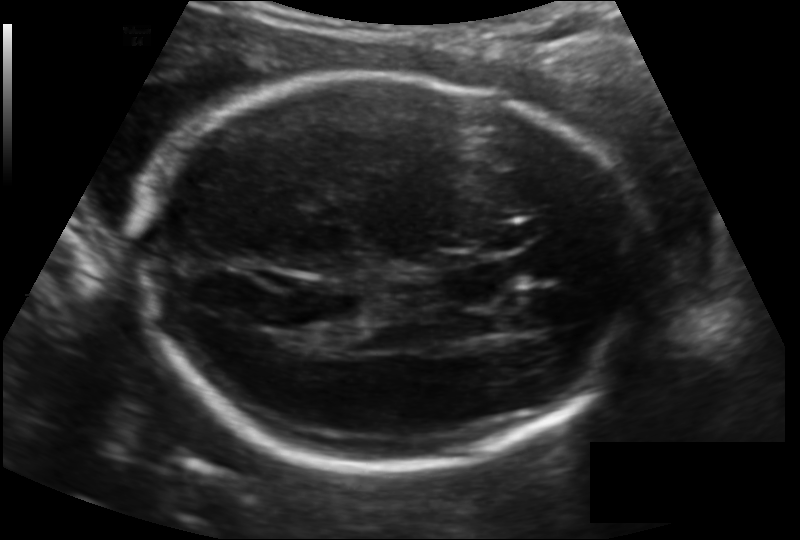
From this fetal ultrasound, estimate the head circumference (image width 118.2 mm).

Head circumference: 215.5 mm.